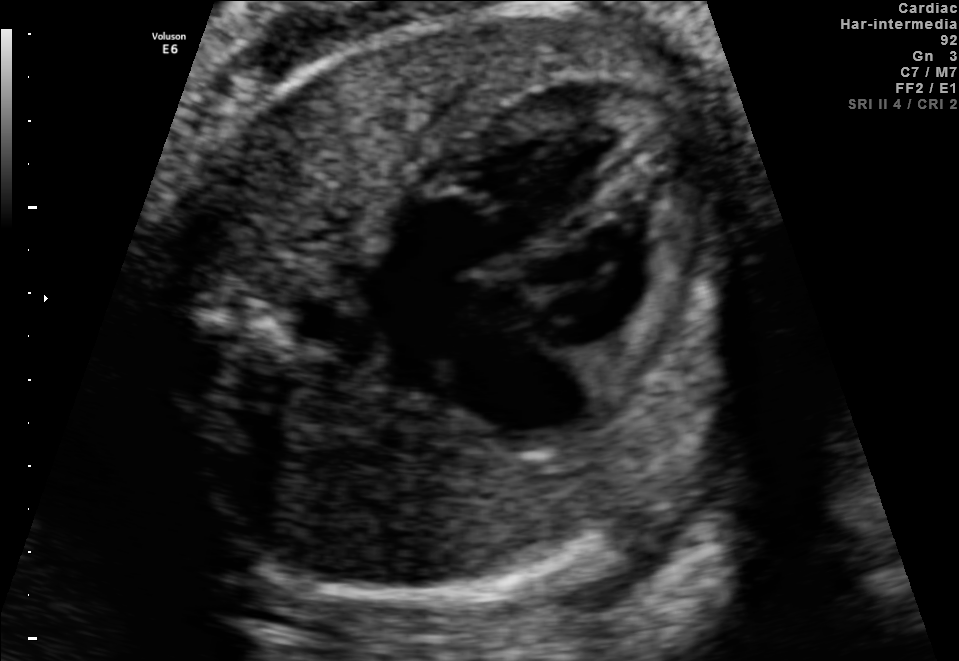
Which standard ultrasound plane is shown: fetal abdomen, fetal brain, fetal femur, fetal thorax, maternal cervix, or other? If it's fetal brain and one of the three standard brain planes (trans-thalamic, trans-cerebellum, trans-ventricular), name which.

Fetal thorax